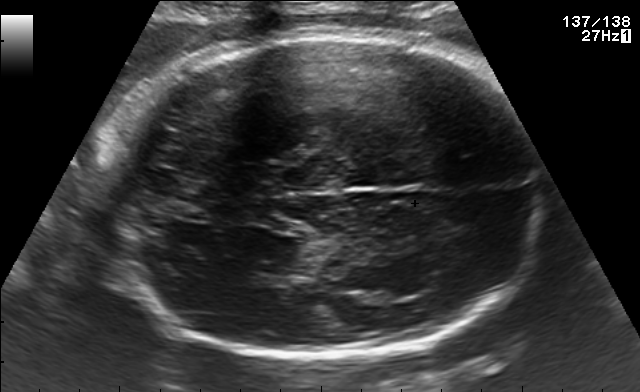
Fetal brain, trans-thalamic plane. Where is the fetal head?

Head bounding box: [97,34,543,361]